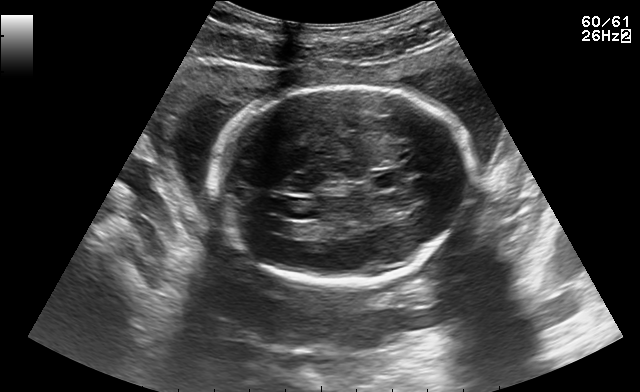
Fetal brain, trans-ventricular plane. Where is the fetal head?

Head bounding box: [205,84,472,286]